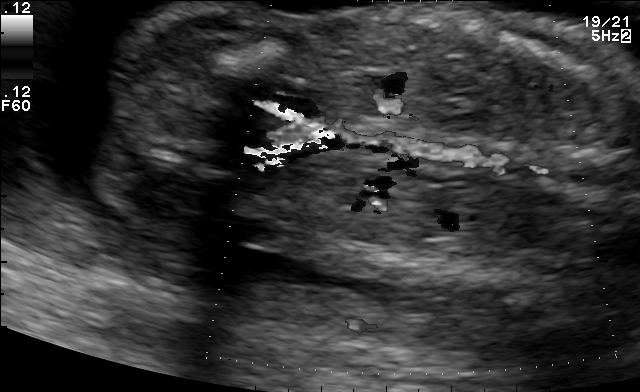
Identify the standard plane in this ultrasound image: fetal abdomen, fetal brain, fetal femur, fetal thorax, maternal cervix, or other. If it's fetal brain and one of the three standard brain planes (trans-thalamic, trans-cerebellum, trans-ventricular), name which.

Other